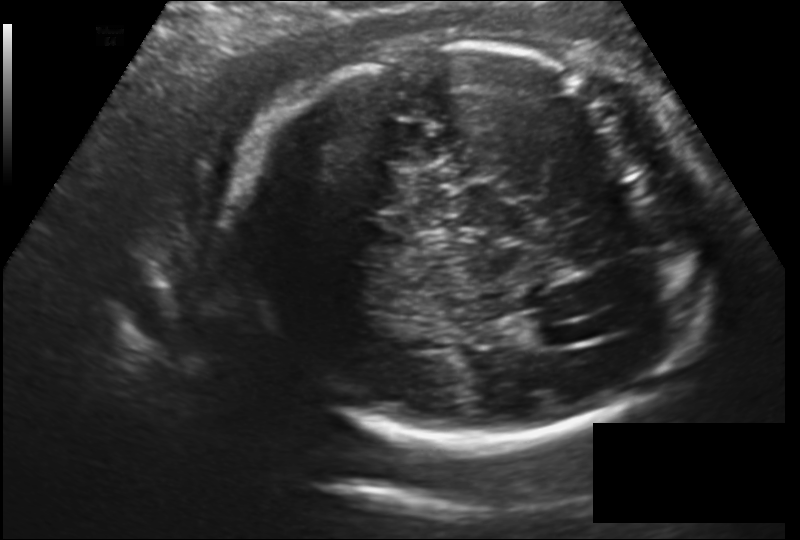
Estimate the fetal head circumference from this 2D ultrasound. Image width: 142.0 mm.

Head circumference: 250.6 mm.